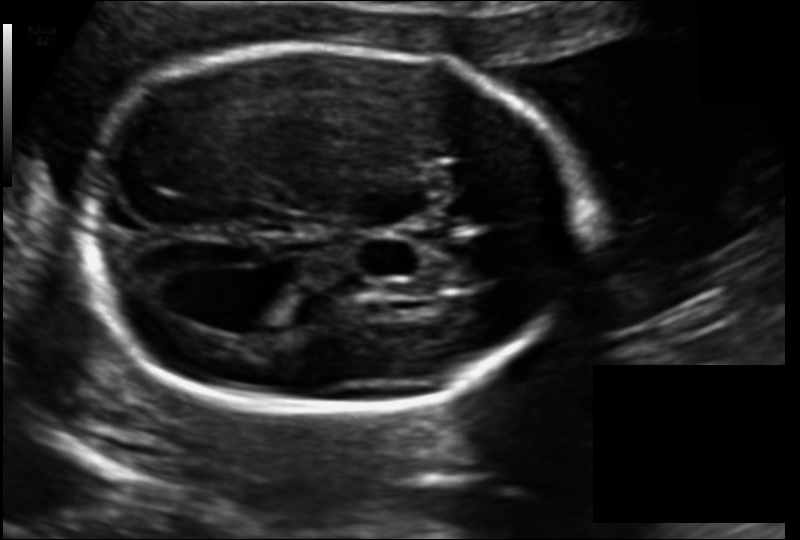
Measure the fetal head circumference shown in this ultrasound image. Image width: 102.4 mm.

Head circumference: 182.7 mm.